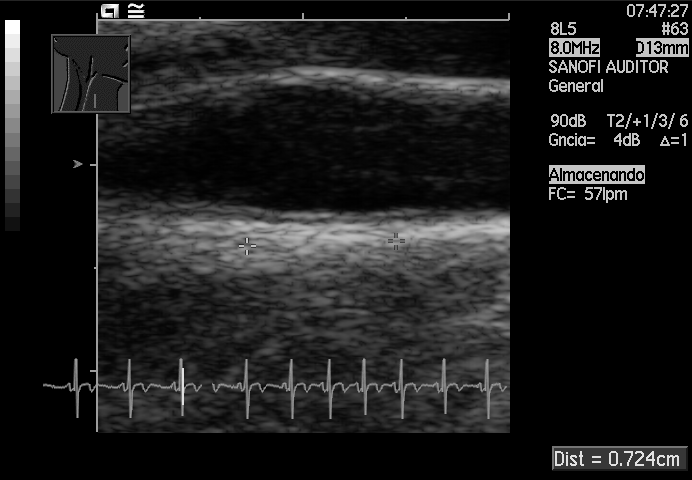
This is a 2D ultrasound frame. Does it show fetal abdomen, fetal brain, fetal femur, fetal thorax, maternal cervix, or other? If it's fetal brain and one of the three standard brain planes (trans-thalamic, trans-cerebellum, trans-ventricular), name which.

Other